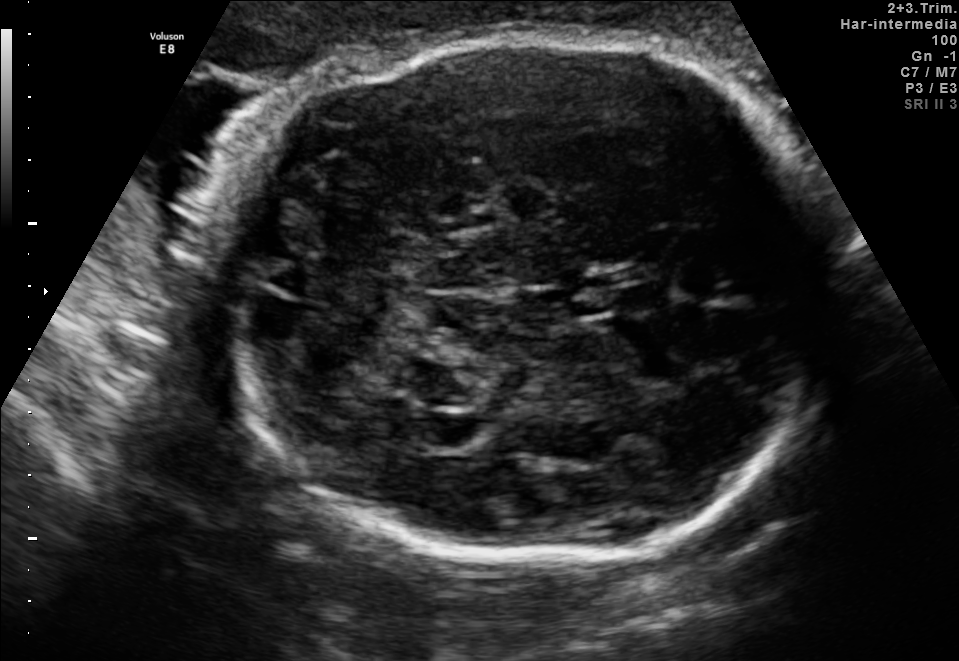
In this fetal brain, trans-cerebellum plane, give bounding boxes for the head outline, cavum septum pellucidum (CSP), and lateral ventricle (LV), where visible.

Head: [231,37,834,568]